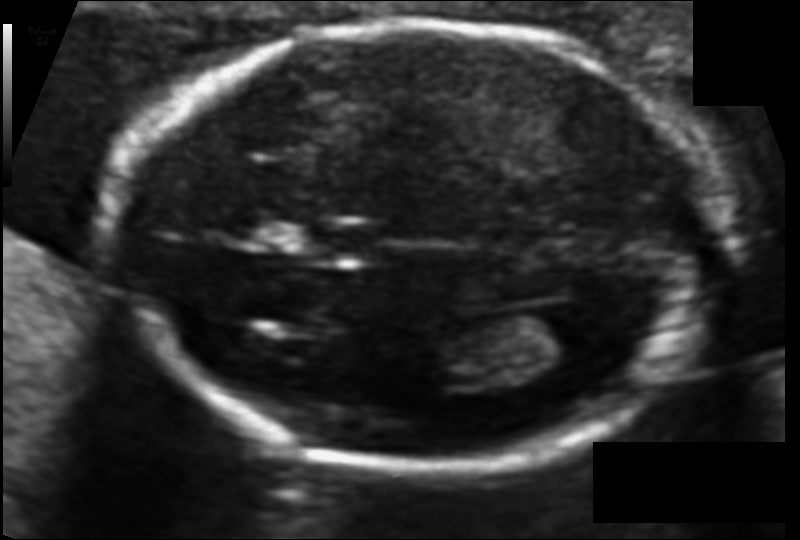
In this fetal head ultrasound, give the bounding box of the lateral ventricle. Image width: 75.0 mm.

[513,294,604,369]